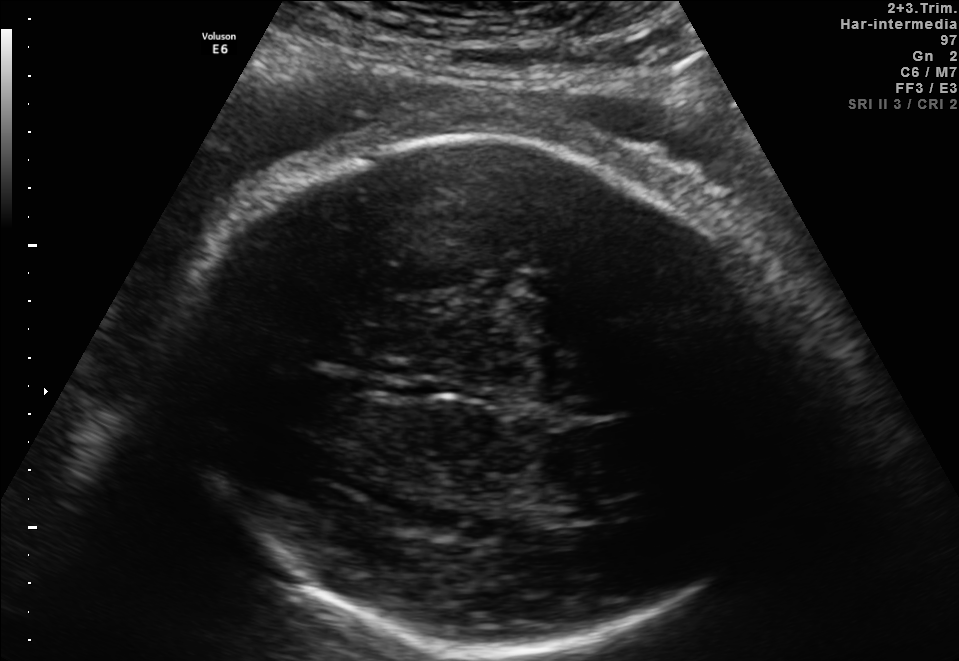
In this fetal brain, trans-thalamic plane, give bounding boxes for the head outline, cavum septum pellucidum (CSP), and lateral ventricle (LV), where visible.

Head: [178,136,791,651]